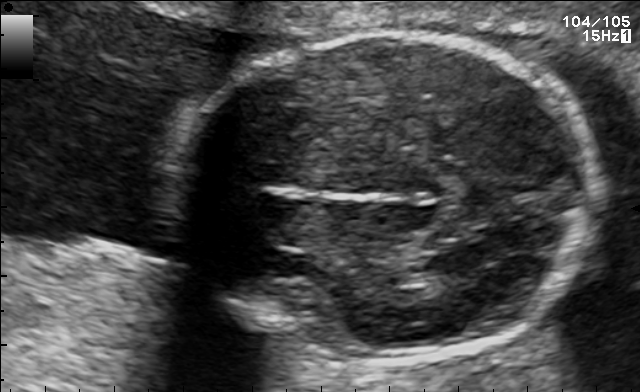
Fetal brain, trans-thalamic plane. Locate the fetal head.

Head: [166,34,600,364]